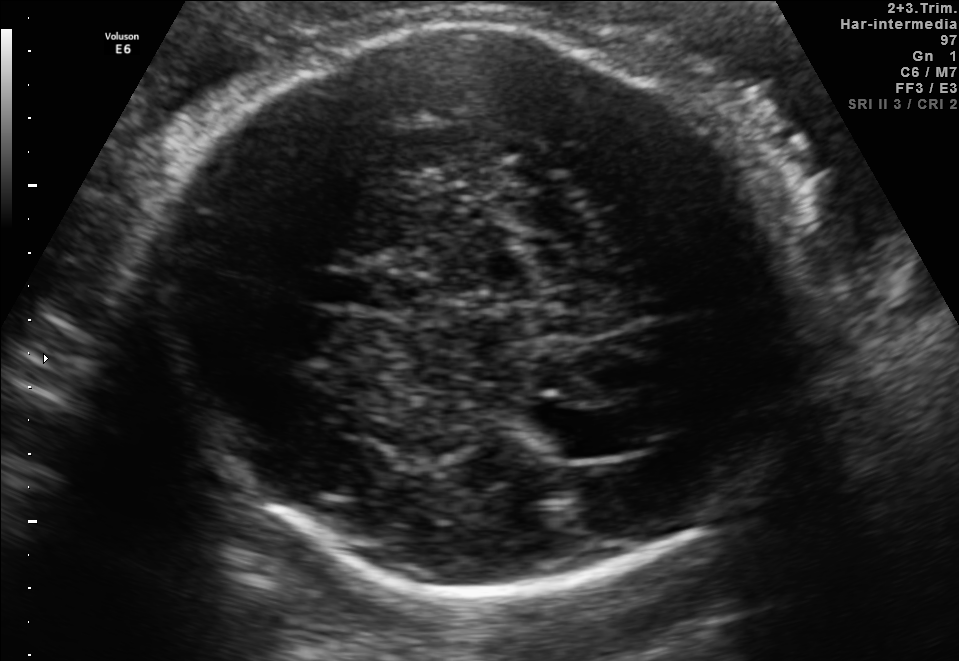
Fetal brain, trans-thalamic plane. Give [x1,y1,x2,y2] bounding boxes for each visible structure among: fetal head, CSP, LV.

Head: [148,20,831,591]
CSP: [318,268,403,313]
Lateral ventricle: [537,405,631,463]